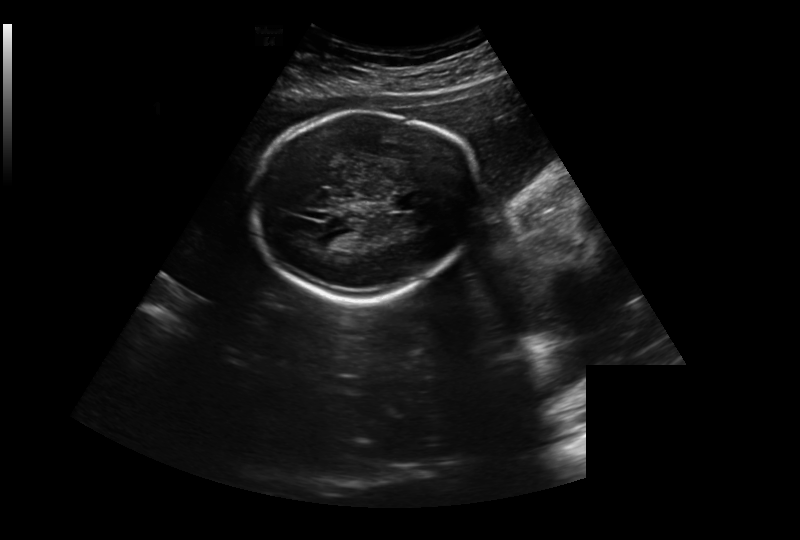
Fetal head ultrasound. Image width: 260.8 mm. Where is the lateral ventricle?

Lateral ventricle bounding box: [316,231,354,249]